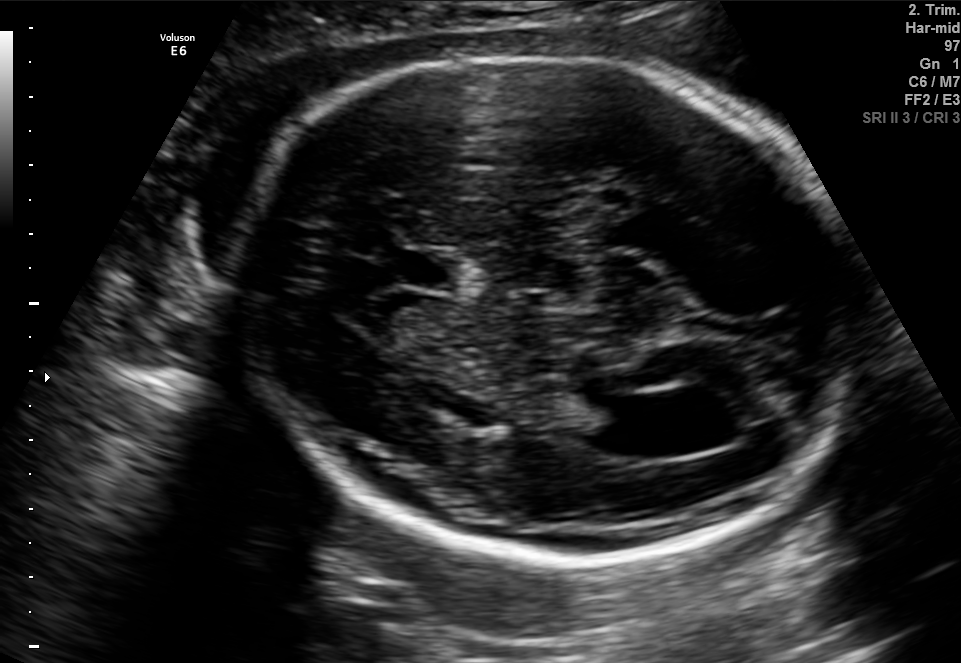
Fetal brain, trans-ventricular plane. Where is the cavum septum pellucidum?

CSP bounding box: [367,240,481,299]